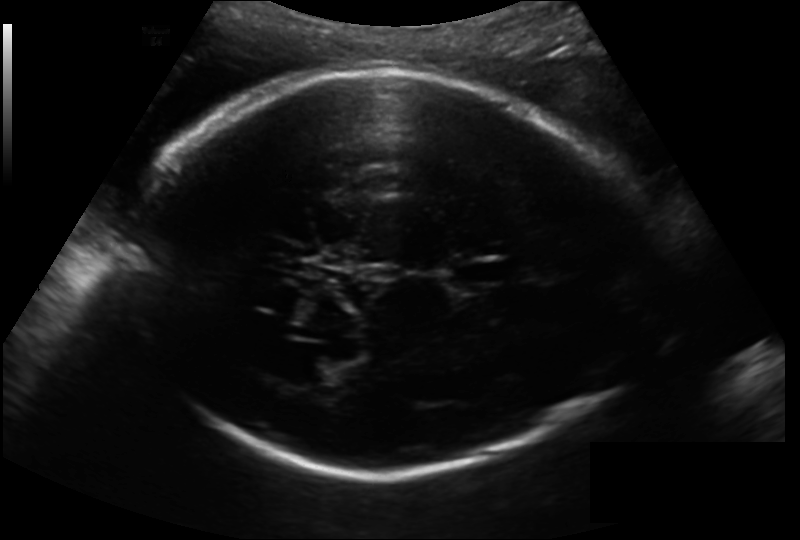
In this fetal head ultrasound, give the bounding box of the lateral ventricle. Image width: 154.5 mm.

[290,355,342,385]